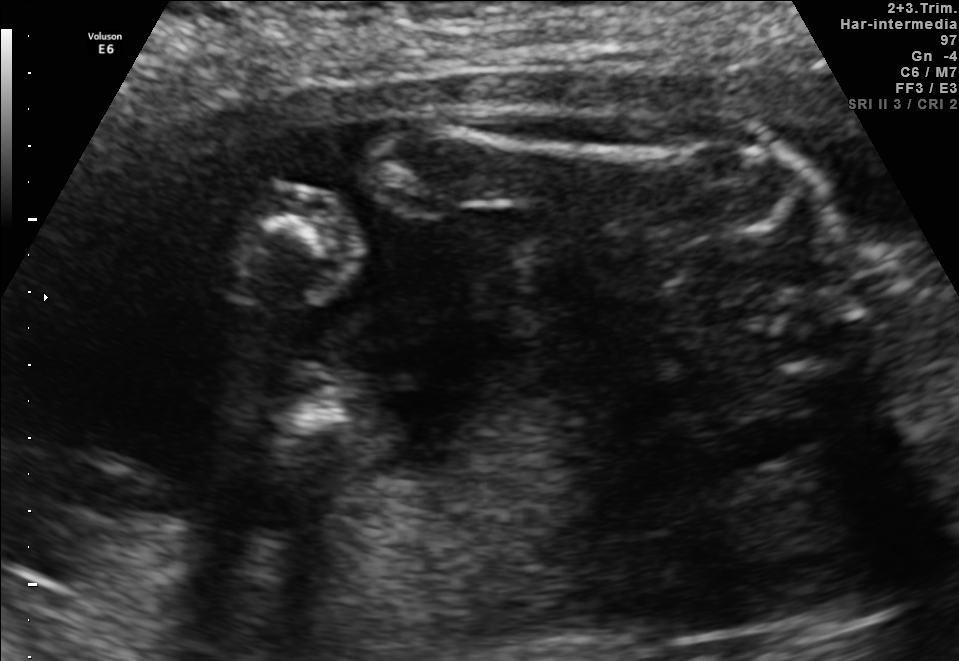
Which standard ultrasound plane is shown: fetal abdomen, fetal brain, fetal femur, fetal thorax, maternal cervix, or other? If it's fetal brain and one of the three standard brain planes (trans-thalamic, trans-cerebellum, trans-ventricular), name which.

Other